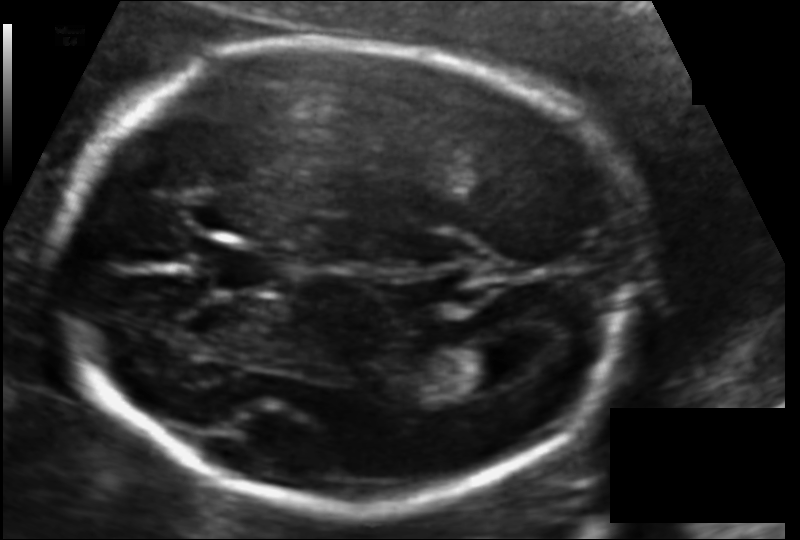
Estimate the fetal head circumference from this 2D ultrasound.

Head circumference: 197.9 mm (image width 92.7 mm).